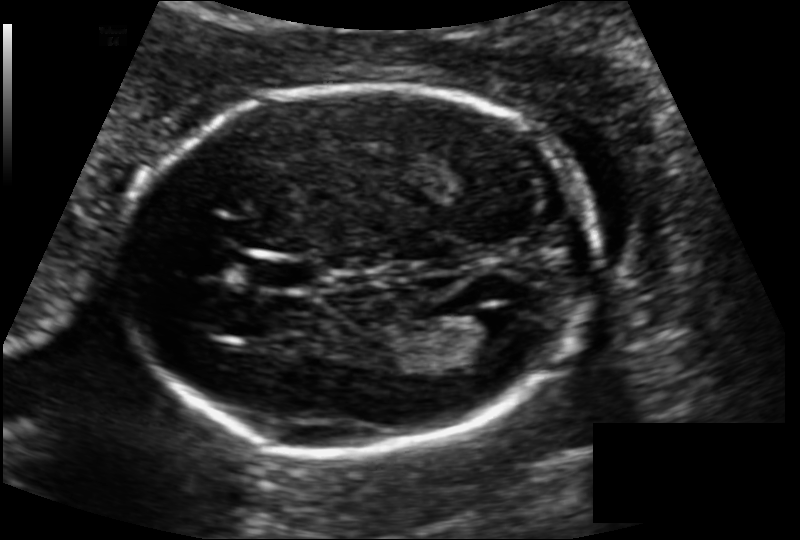
What is the fetal head circumference? Image width is 99.0 mm.

170.1 mm